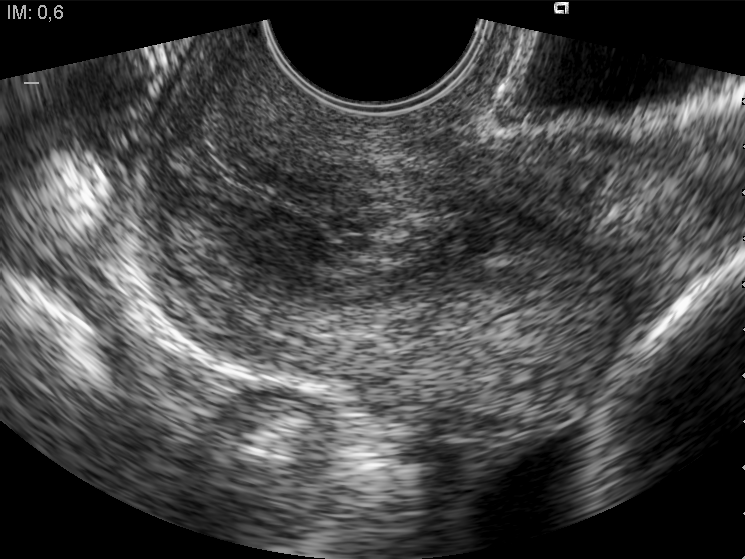
This is a 2D ultrasound frame. Does it show fetal abdomen, fetal brain, fetal femur, fetal thorax, maternal cervix, or other? If it's fetal brain and one of the three standard brain planes (trans-thalamic, trans-cerebellum, trans-ventricular), name which.

Maternal cervix